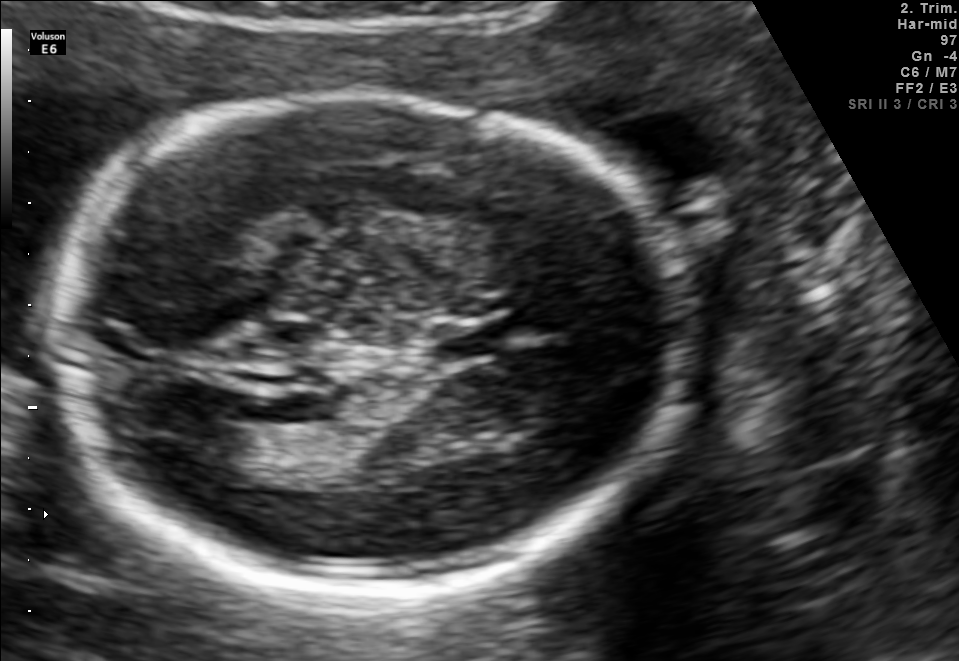
In this fetal brain, trans-thalamic plane, give the bounding box of the lateral ventricle.

[173,424,257,485]